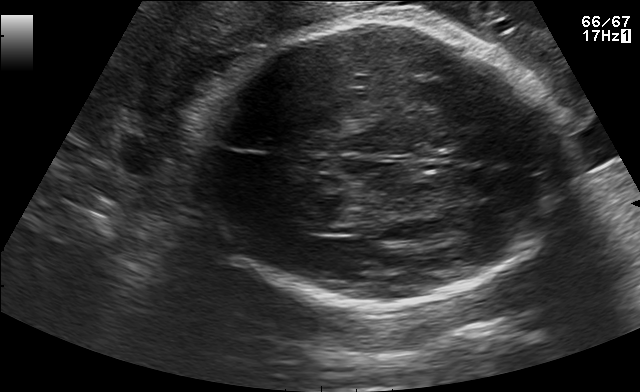
Classify this ultrasound image as one of these — fetal abdomen, fetal brain, fetal femur, fetal thorax, maternal cervix, or other. If it's fetal brain and one of the three standard brain planes (trans-thalamic, trans-cerebellum, trans-ventricular), name which.

Fetal brain (trans-thalamic plane)